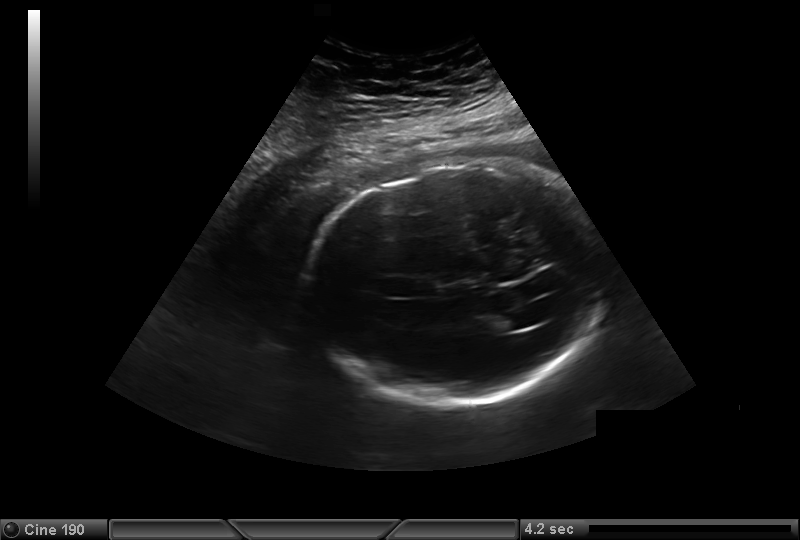
In this fetal head ultrasound, give the bounding box of the lateral ventricle. Image width: 258.3 mm.

[489,309,527,334]